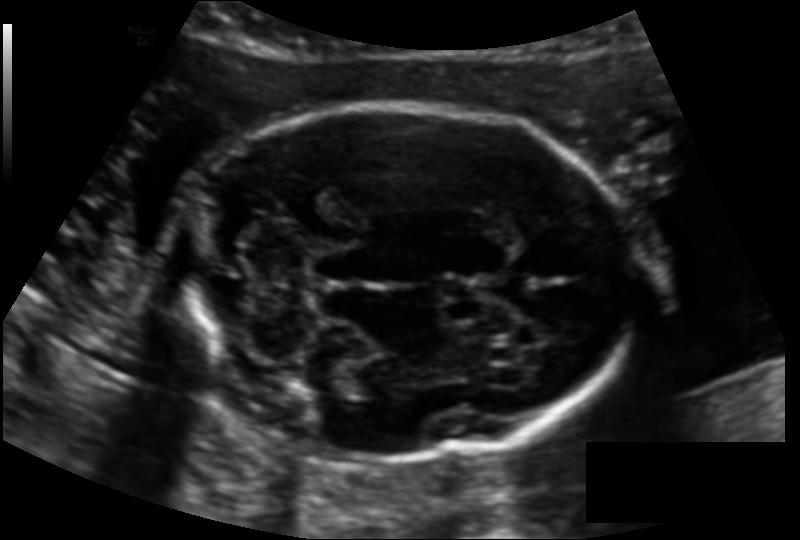
Measure the fetal head circumference shown in this ultrasound image. Image width: 102.3 mm.

Head circumference: 170.5 mm.